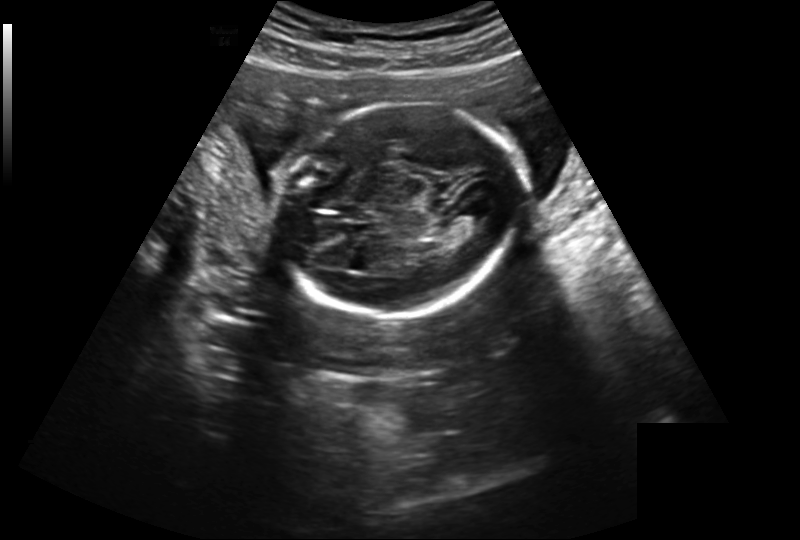
Fetal head ultrasound. Image width: 191.4 mm. Give [x1,y1,x2,y2] bounding boxes for each visible structure among: fetal head, CSP, LV.

Head: [280,100,521,319]
CSP: [340,203,369,218]
Lateral ventricle: [457,199,490,231]